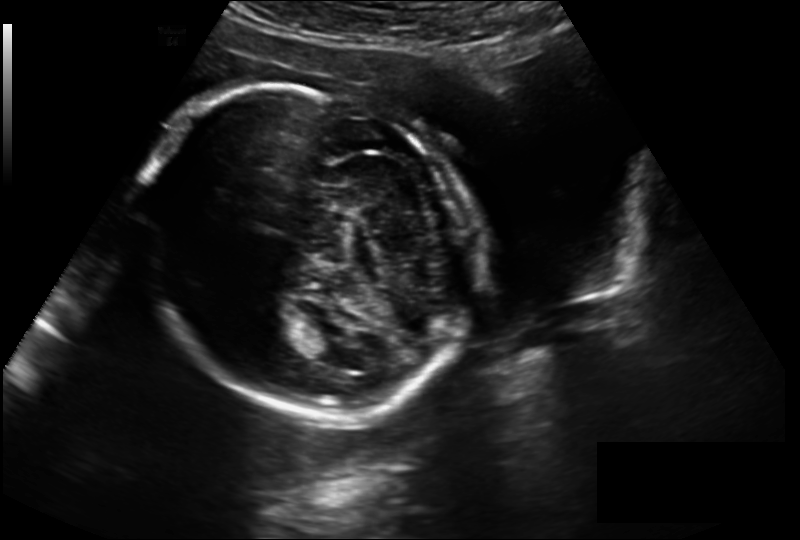
Estimate the fetal head circumference from this 2D ultrasound. Image width: 168.8 mm.

Head circumference: 224.7 mm.